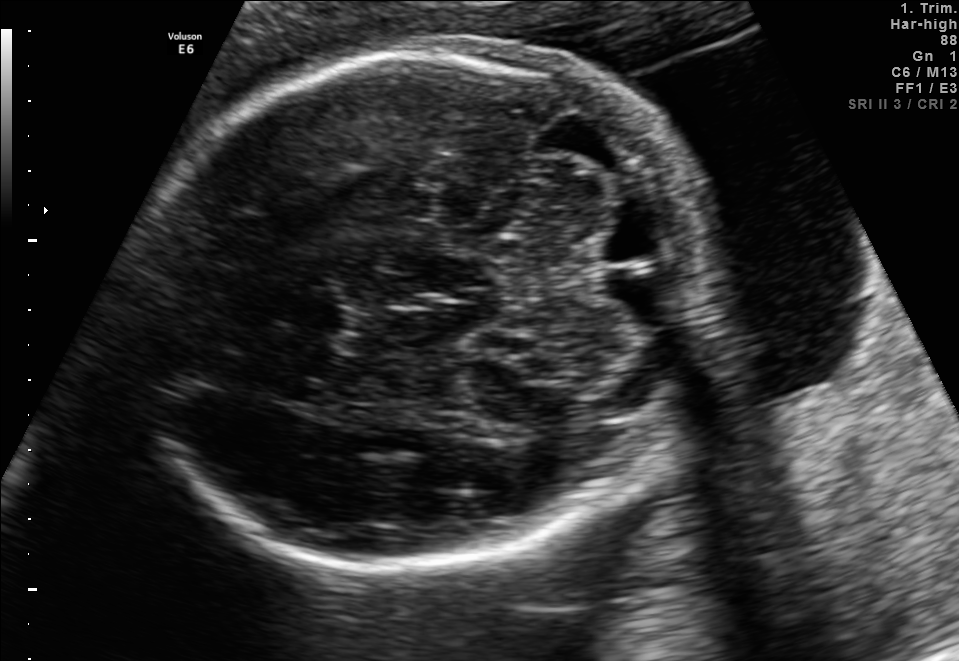
Fetal brain, trans-cerebellum plane. Give [x1,y1,x2,y2] bounding boxes for each visible structure among: fetal head, CSP, LV.

Head: [128,43,717,566]